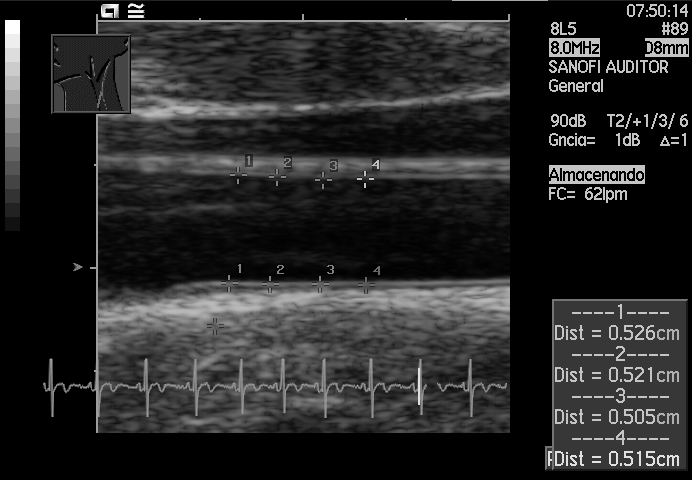
Identify the standard plane in this ultrasound image: fetal abdomen, fetal brain, fetal femur, fetal thorax, maternal cervix, or other. If it's fetal brain and one of the three standard brain planes (trans-thalamic, trans-cerebellum, trans-ventricular), name which.

Other